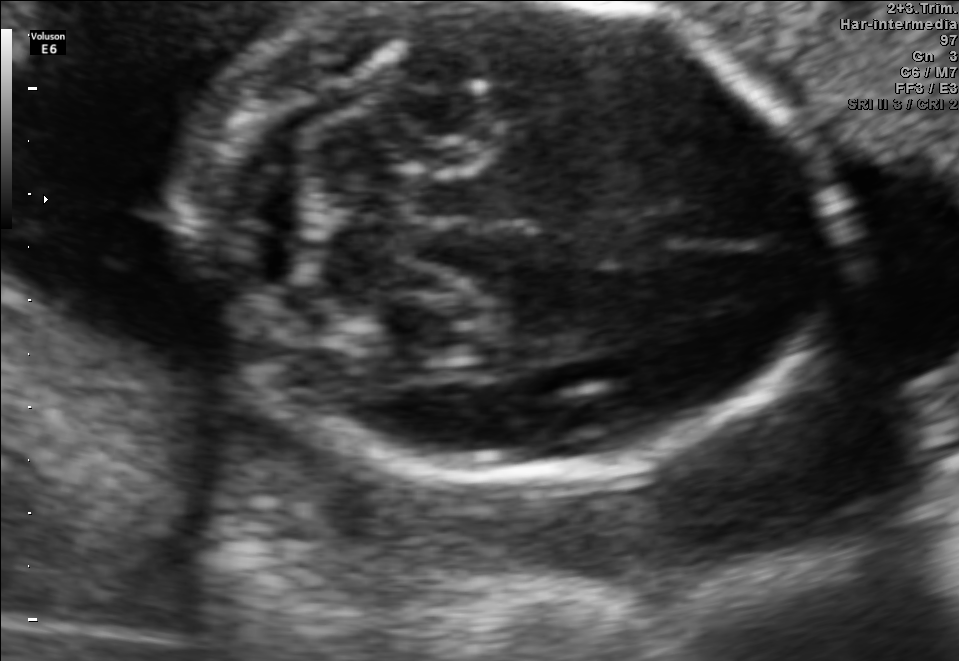
Classify this ultrasound image as one of these — fetal abdomen, fetal brain, fetal femur, fetal thorax, maternal cervix, or other. If it's fetal brain and one of the three standard brain planes (trans-thalamic, trans-cerebellum, trans-ventricular), name which.

Fetal brain (trans-cerebellum plane)